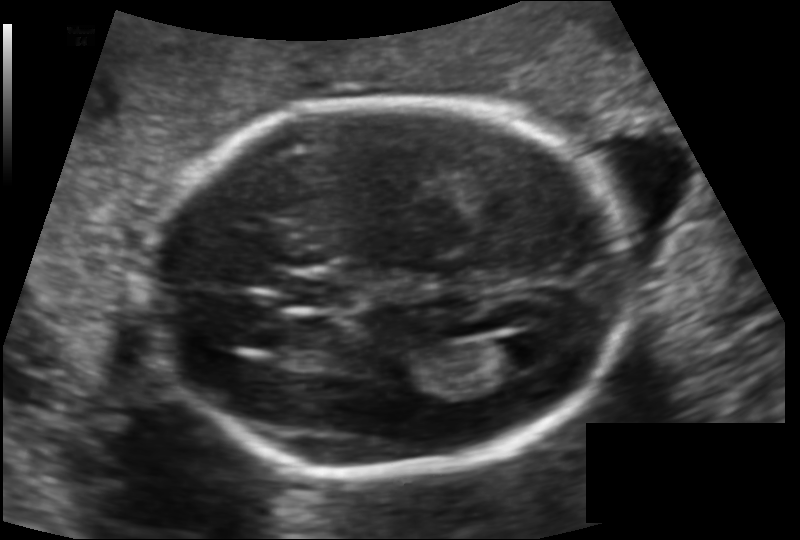
Measure the fetal head circumference shown in this ultrasound image. Image width: 100.1 mm.

Head circumference: 173.2 mm.